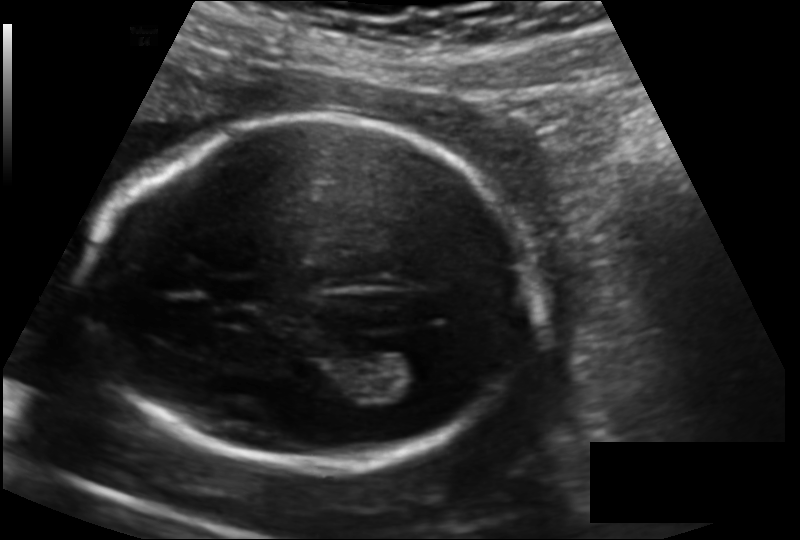
Fetal head ultrasound. Image width: 111.4 mm. Locate the fetal head and, if visible, the cavum septum pellucidum (CSP) and lateral ventricle (LV). Give bounding boxes as [x1,y1,x2,y2].

Head: [86,118,529,465]
CSP: [210,277,262,303]
Lateral ventricle: [372,346,445,400]